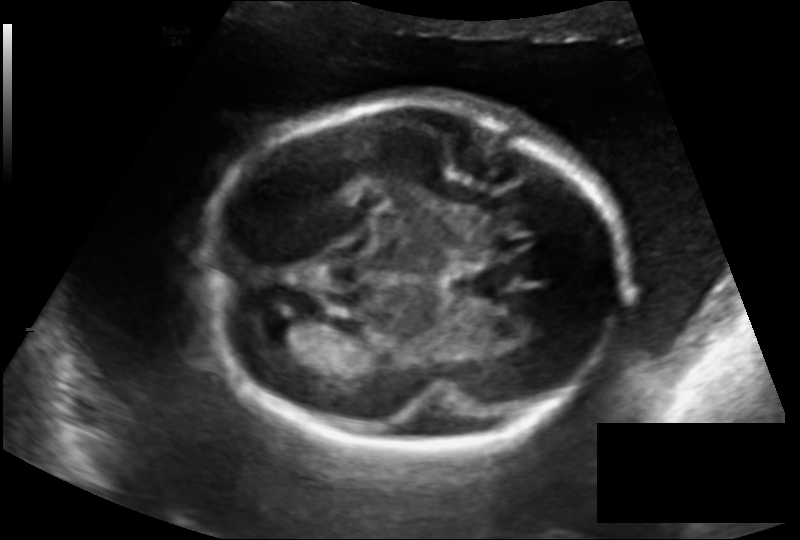
Estimate the fetal head circumference from this 2D ultrasound.

Head circumference: 199.5 mm (image width 129.7 mm).